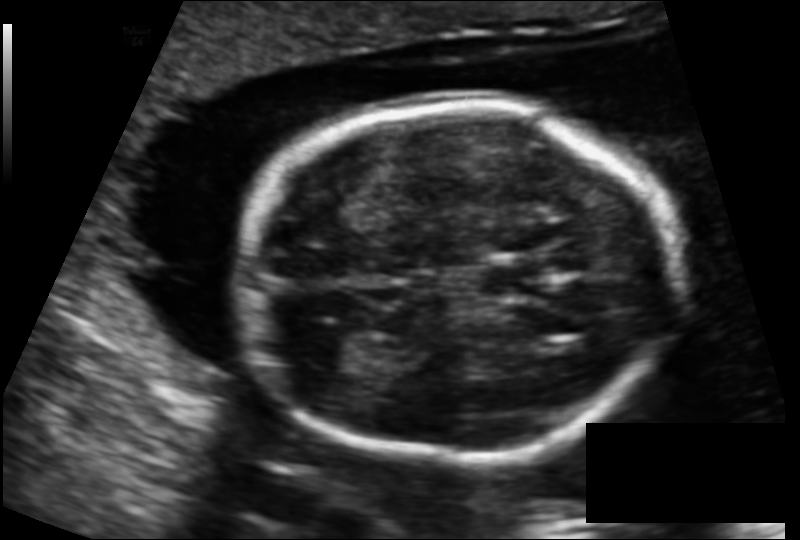
Fetal head ultrasound. Image width: 104.4 mm. Where is the cavum septum pellucidum?

CSP bounding box: [479,261,549,302]